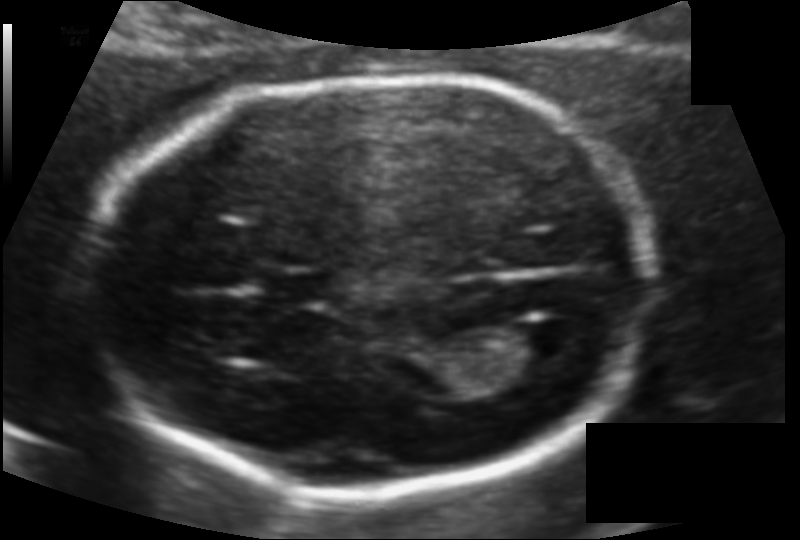
In this fetal head ultrasound, give the bounding box of the fetal head. Image width: 85.2 mm.

[92,77,645,489]